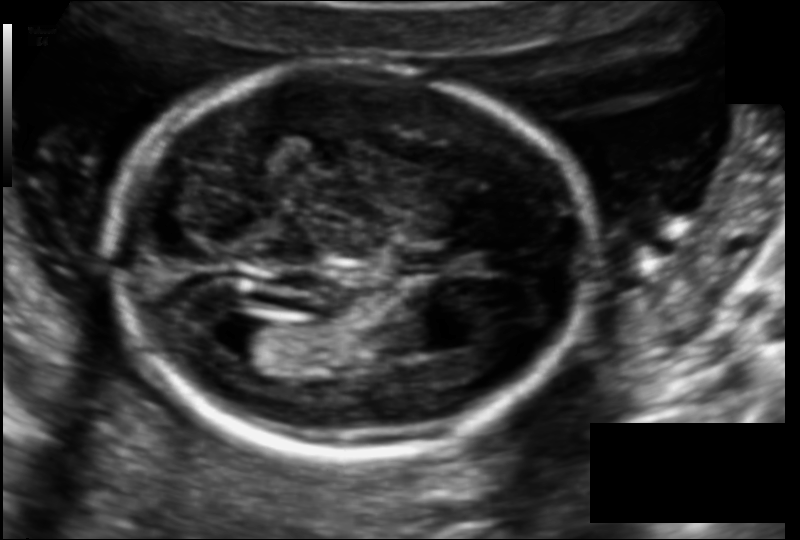
Fetal head ultrasound. Image width: 91.5 mm. Locate the lateral ventricle.

Lateral ventricle: [205,307,283,366]